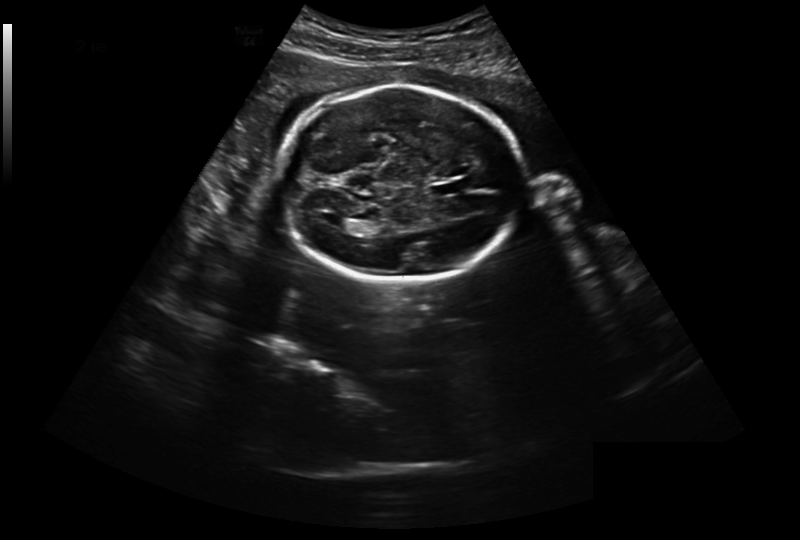
Fetal head ultrasound. Image width: 241.1 mm. Where is the cavum septum pellucidum?

CSP bounding box: [431,178,466,198]